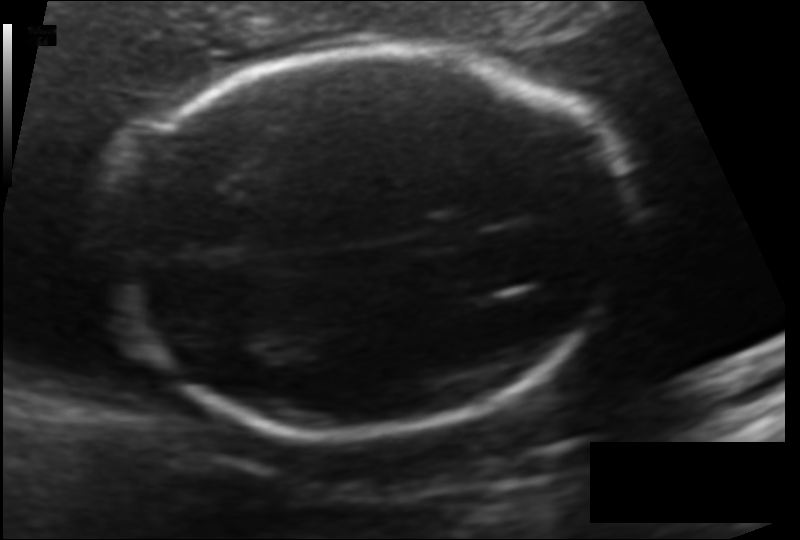
Fetal head ultrasound. Image width: 97.8 mm. Locate the fetal head.

Head: [109,47,631,431]